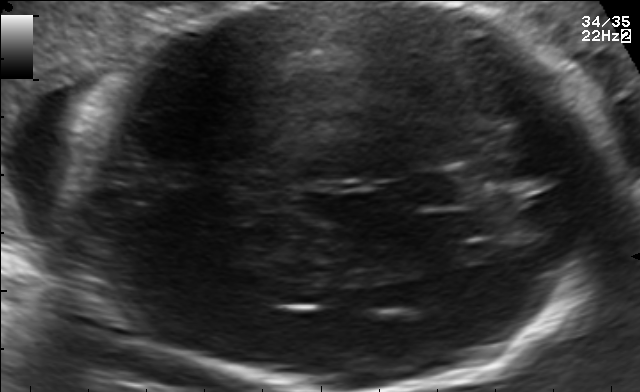
Identify the standard plane in this ultrasound image: fetal abdomen, fetal brain, fetal femur, fetal thorax, maternal cervix, or other. If it's fetal brain and one of the three standard brain planes (trans-thalamic, trans-cerebellum, trans-ventricular), name which.

Fetal brain (trans-thalamic plane)